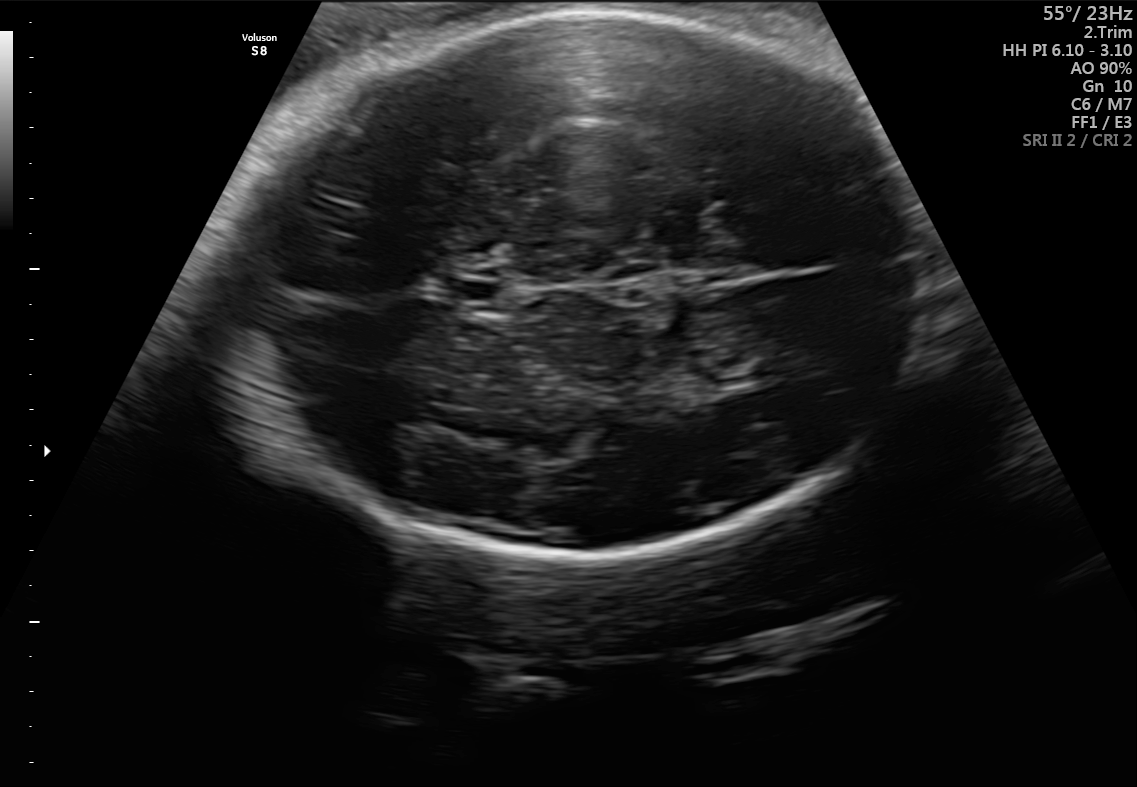
Fetal brain, trans-thalamic plane. Where is the fetal head?

Head bounding box: [225,10,921,568]